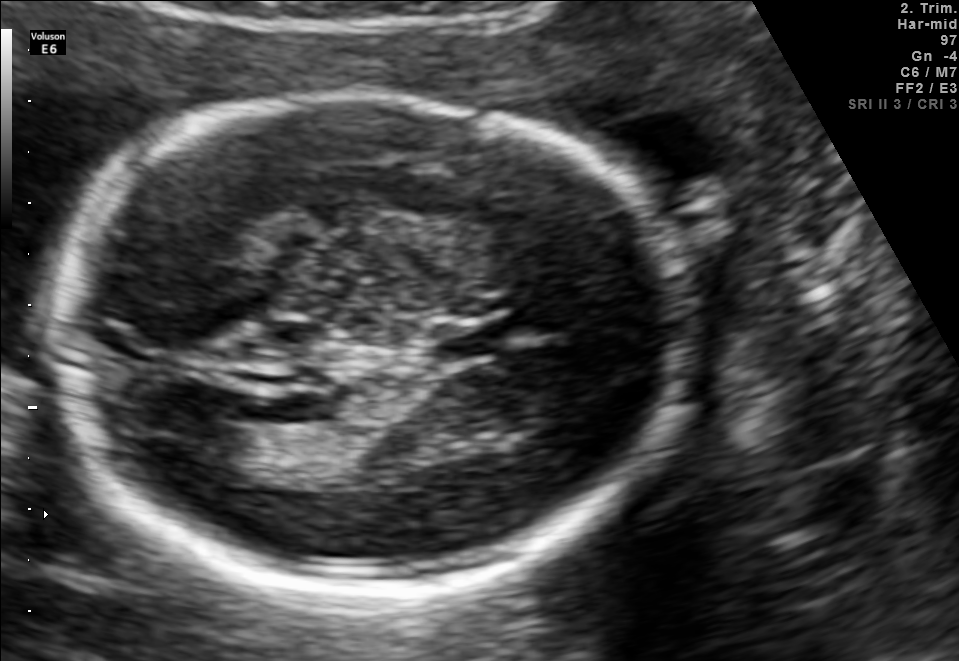
Fetal brain, trans-thalamic plane. Where is the cavum septum pellucidum?

CSP bounding box: [431,320,499,363]